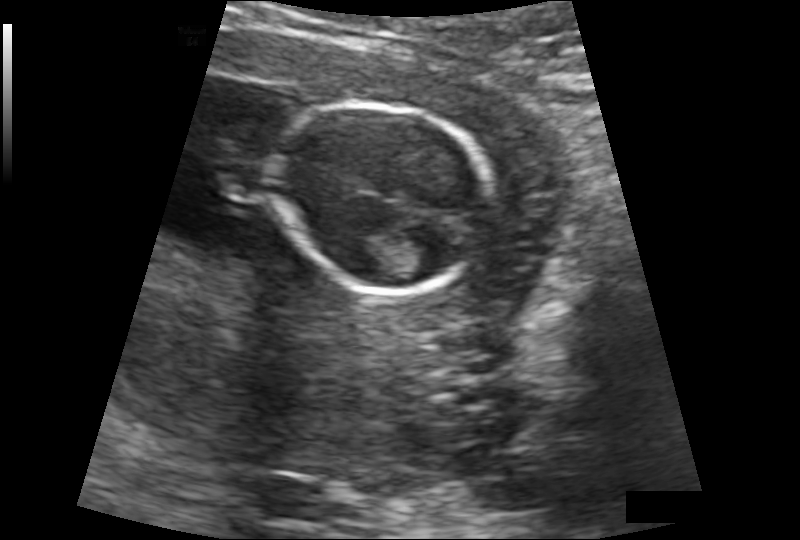
Fetal head ultrasound. Image width: 105.8 mm. Give [x1,y1,x2,y2] bounding boxes for each visible structure among: fetal head, CSP, LV.

Head: [274,105,492,291]